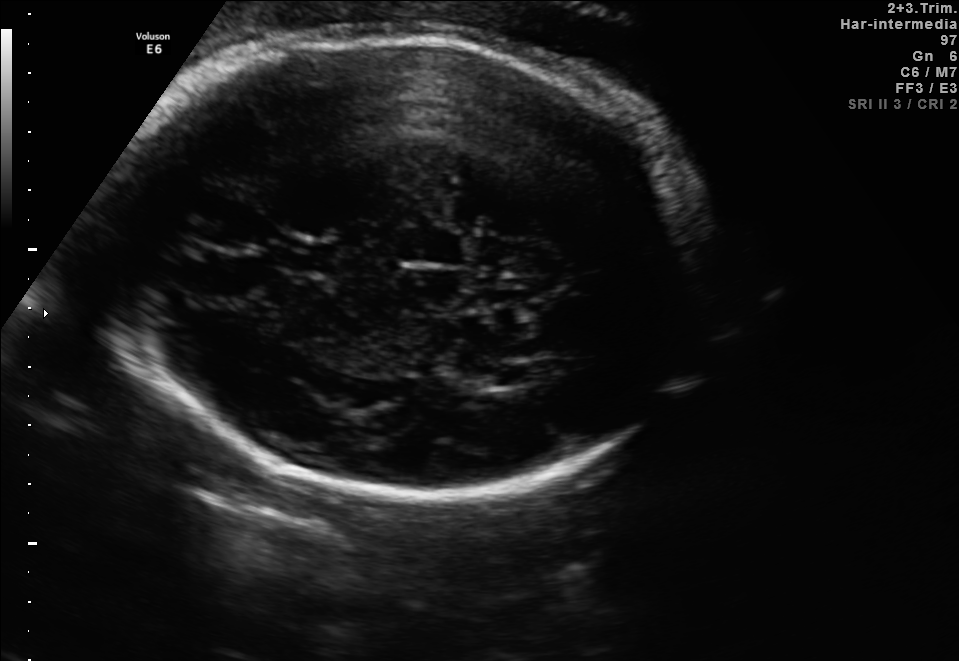
Fetal brain, trans-ventricular plane. Give [x1,y1,x2,y2] bounding boxes for each visible structure among: fetal head, CSP, LV.

Head: [101,26,730,507]
CSP: [274,239,338,274]
Lateral ventricle: [493,362,529,388]